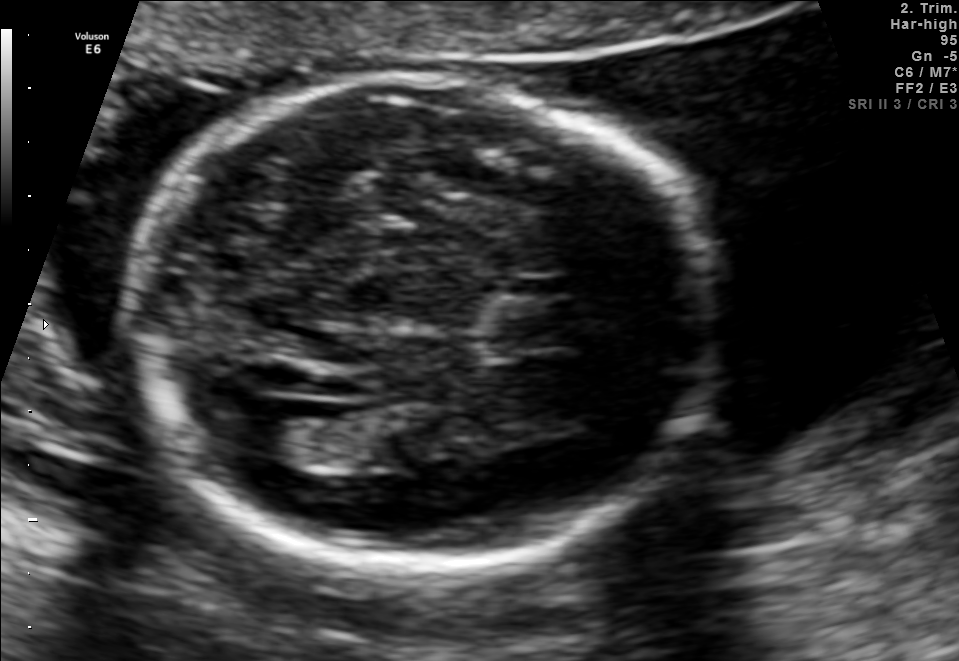
Fetal brain, trans-ventricular plane. Locate the fetal head and, if visible, the cavum septum pellucidum (CSP) and lateral ventricle (LV). Give bounding boxes as [x1,y1,x2,y2].

Head: [112,66,737,575]
CSP: [472,295,582,351]
Lateral ventricle: [216,388,327,463]